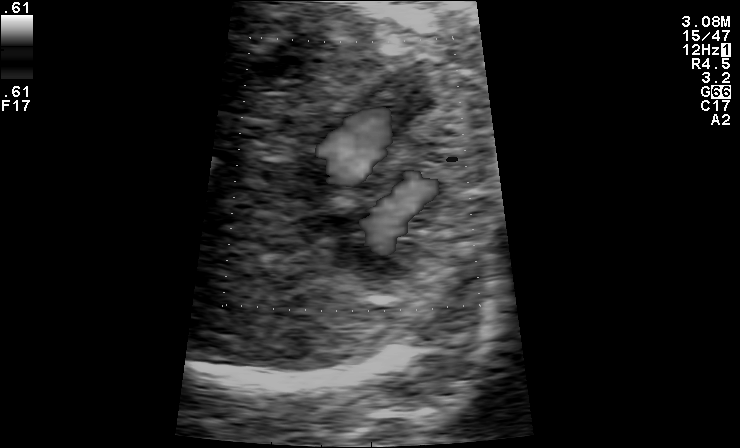
Identify the standard plane in this ultrasound image: fetal abdomen, fetal brain, fetal femur, fetal thorax, maternal cervix, or other. If it's fetal brain and one of the three standard brain planes (trans-thalamic, trans-cerebellum, trans-ventricular), name which.

Other